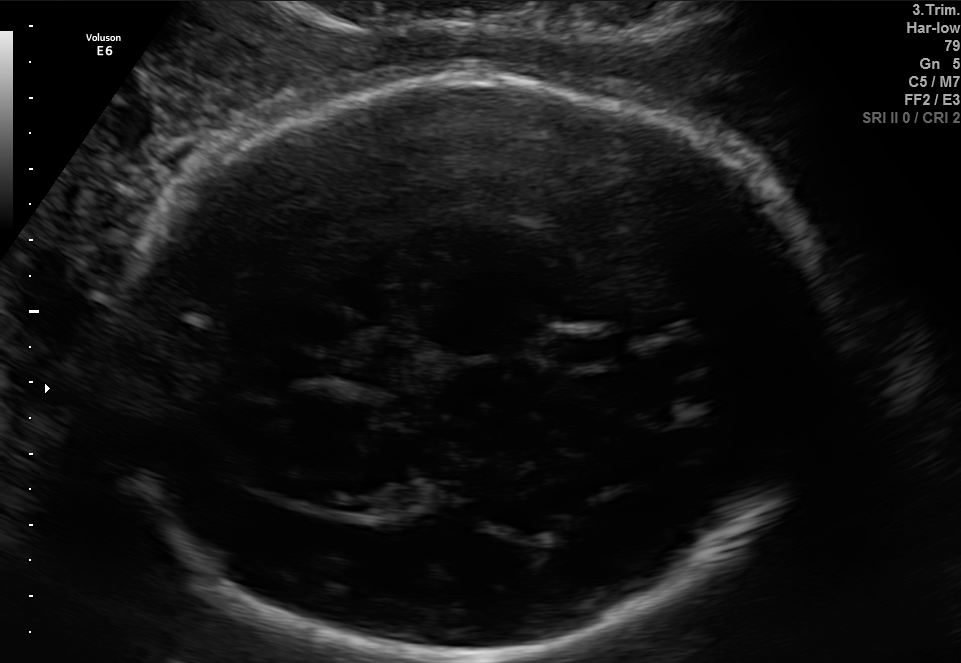
Fetal brain, trans-thalamic plane. Where is the fetal head?

Head bounding box: [99,69,838,660]